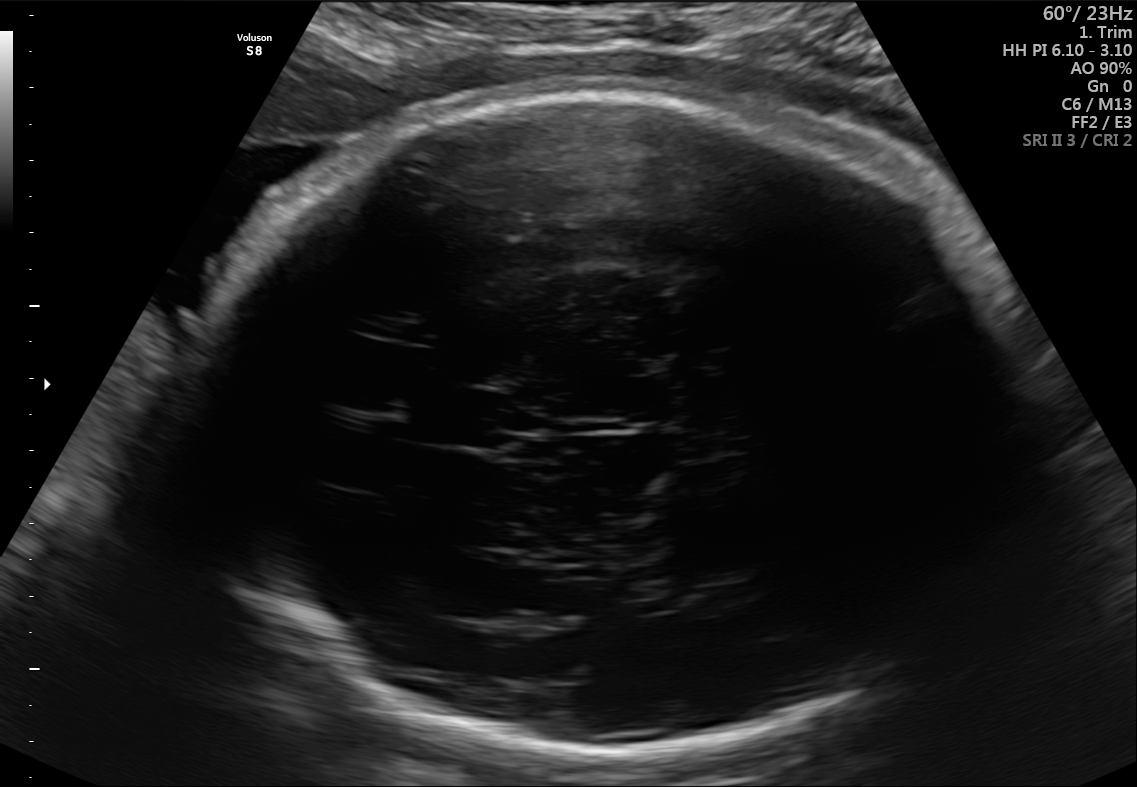
Fetal brain, trans-thalamic plane. Give [x1,y1,x2,y2] bounding boxes for each visible structure among: fetal head, CSP, LV.

Head: [179,86,1029,749]
CSP: [418,381,531,452]